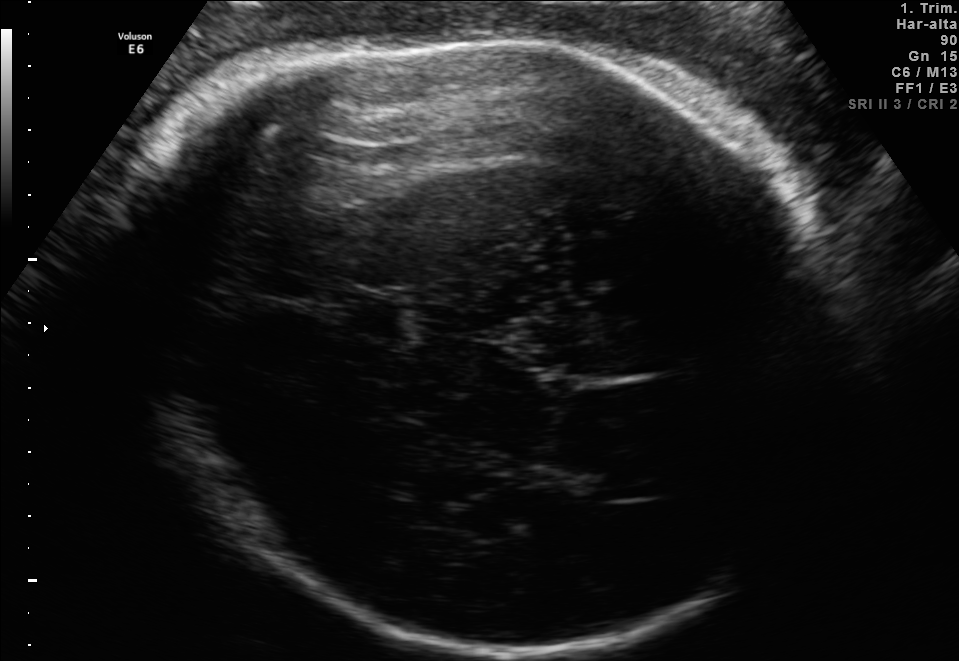
Fetal brain, trans-thalamic plane. Locate the fetal head.

Head: [133,33,846,652]